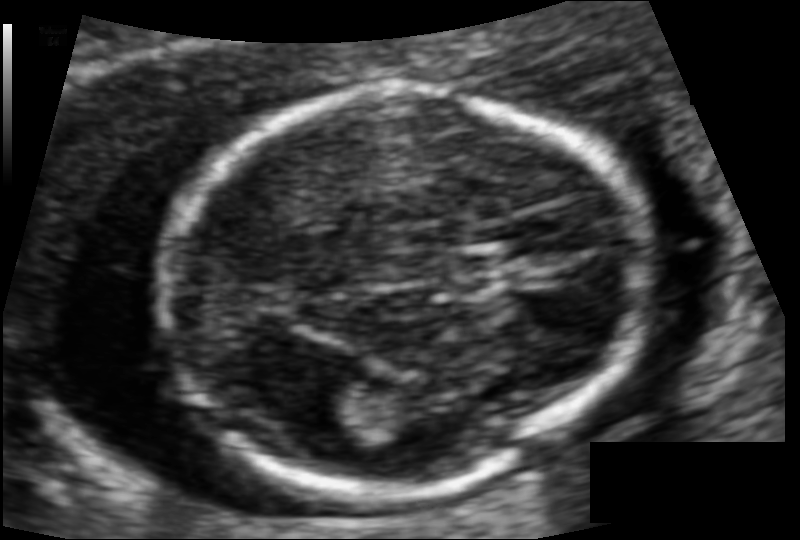
From this fetal ultrasound, estimate the head circumference (image width 66.5 mm).

Head circumference: 121.5 mm.